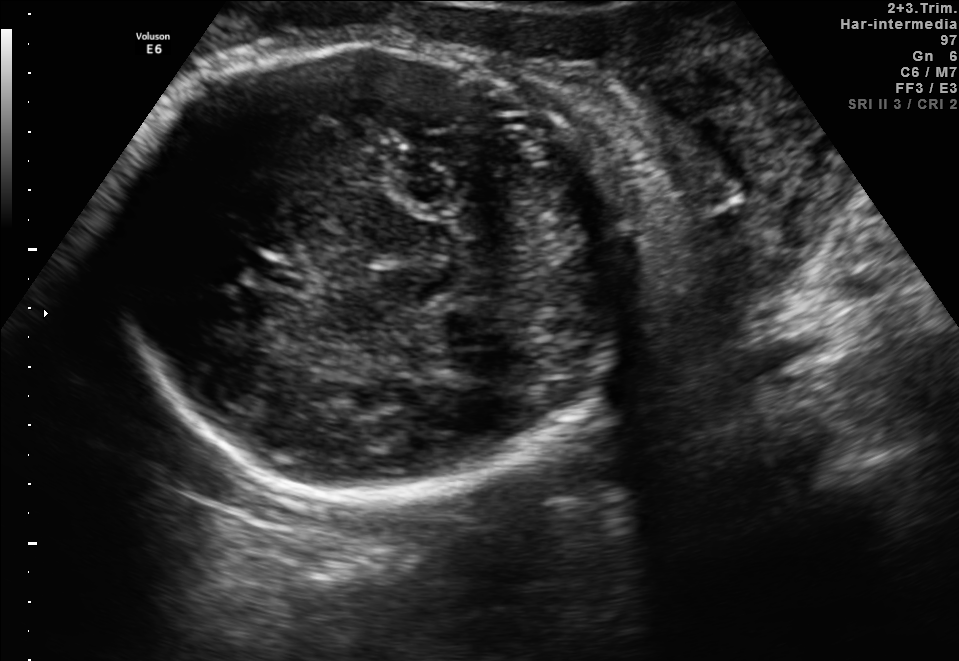
Fetal brain, trans-thalamic plane. Locate the cavum septum pellucidum.

CSP: [243,247,316,296]